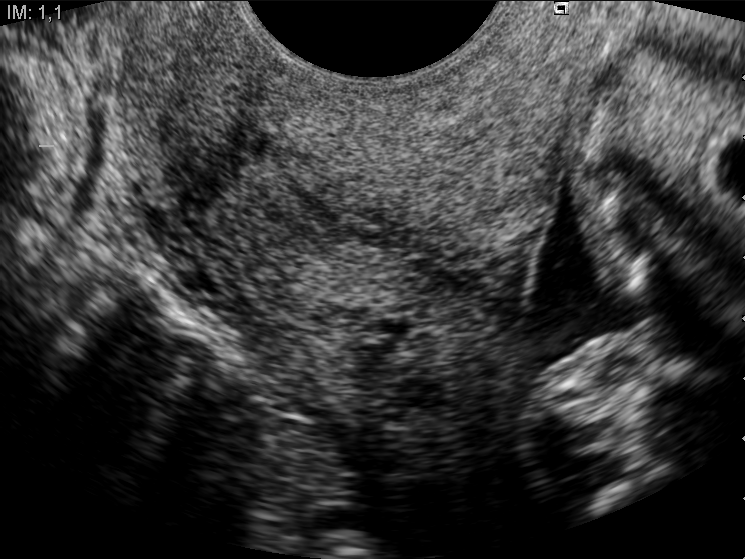
Which standard ultrasound plane is shown: fetal abdomen, fetal brain, fetal femur, fetal thorax, maternal cervix, or other? If it's fetal brain and one of the three standard brain planes (trans-thalamic, trans-cerebellum, trans-ventricular), name which.

Maternal cervix